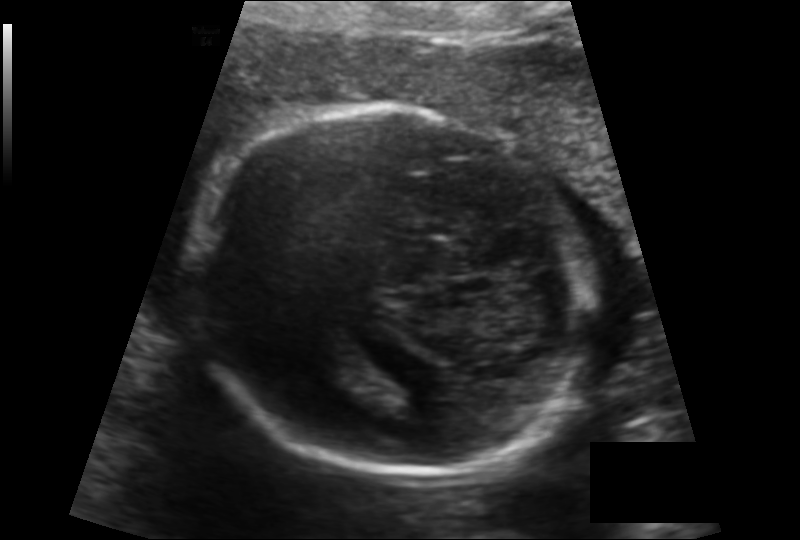
What is the fetal head circumference? Image width is 113.4 mm.

178.0 mm